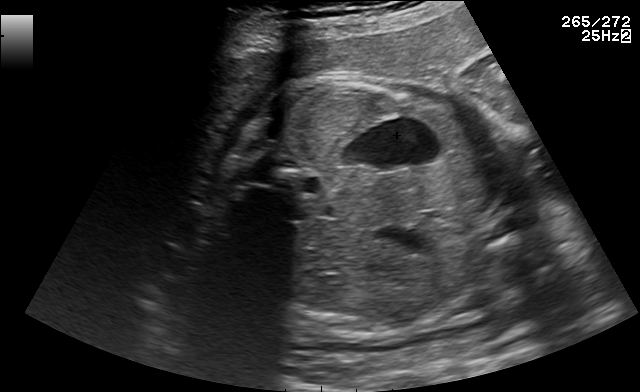
Identify the standard plane in this ultrasound image: fetal abdomen, fetal brain, fetal femur, fetal thorax, maternal cervix, or other. If it's fetal brain and one of the three standard brain planes (trans-thalamic, trans-cerebellum, trans-ventricular), name which.

Fetal abdomen